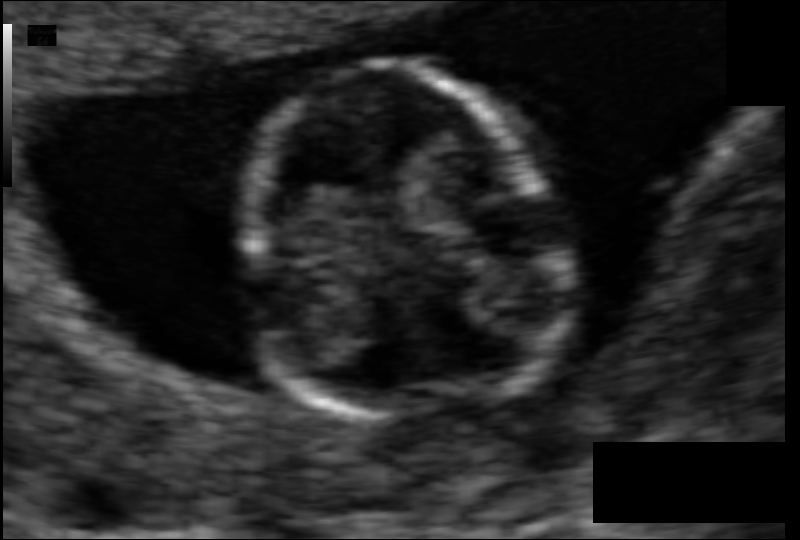
In this fetal head ultrasound, give the bounding box of the fetal head. Image width: 49.5 mm.

[240,65,561,416]